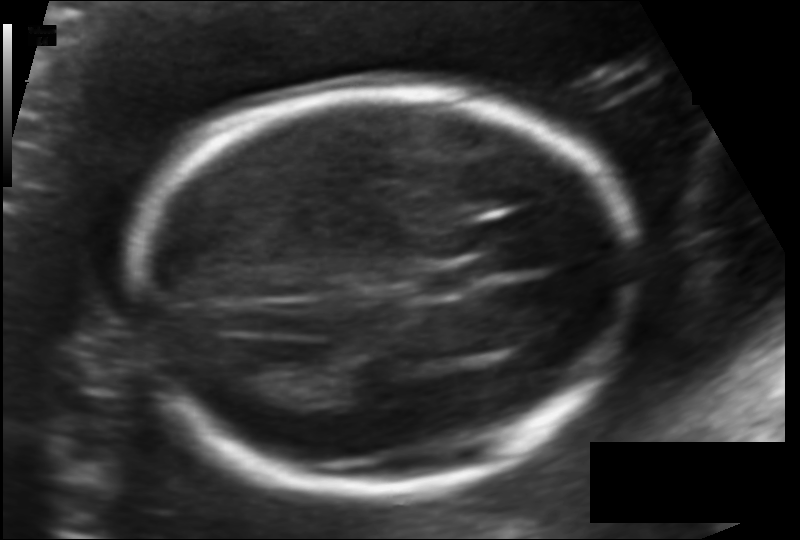
Estimate the fetal head circumference from this 2D ultrasound.

Head circumference: 182.1 mm (image width 99.3 mm).